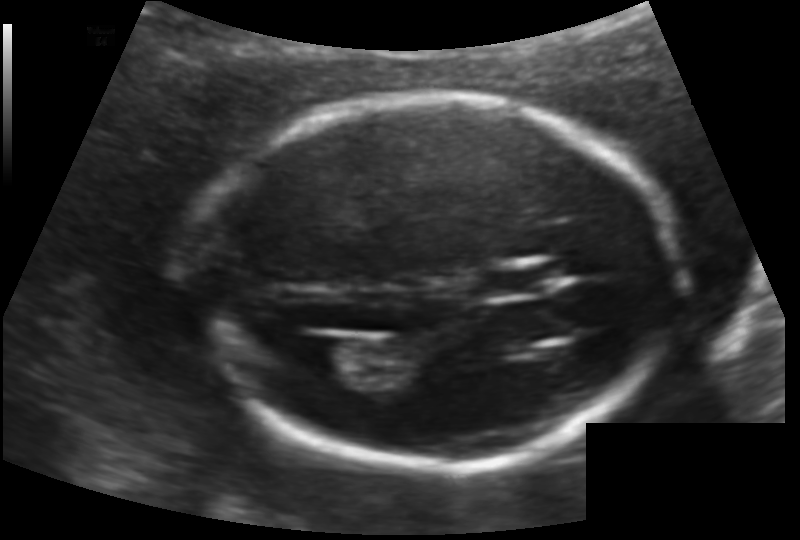
In this fetal head ultrasound, give the bounding box of the fetal head. Image width: 99.5 mm.

[193,96,666,469]